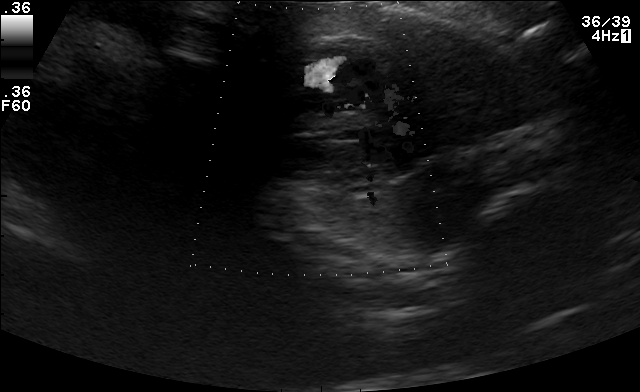
Which standard ultrasound plane is shown: fetal abdomen, fetal brain, fetal femur, fetal thorax, maternal cervix, or other? If it's fetal brain and one of the three standard brain planes (trans-thalamic, trans-cerebellum, trans-ventricular), name which.

Other